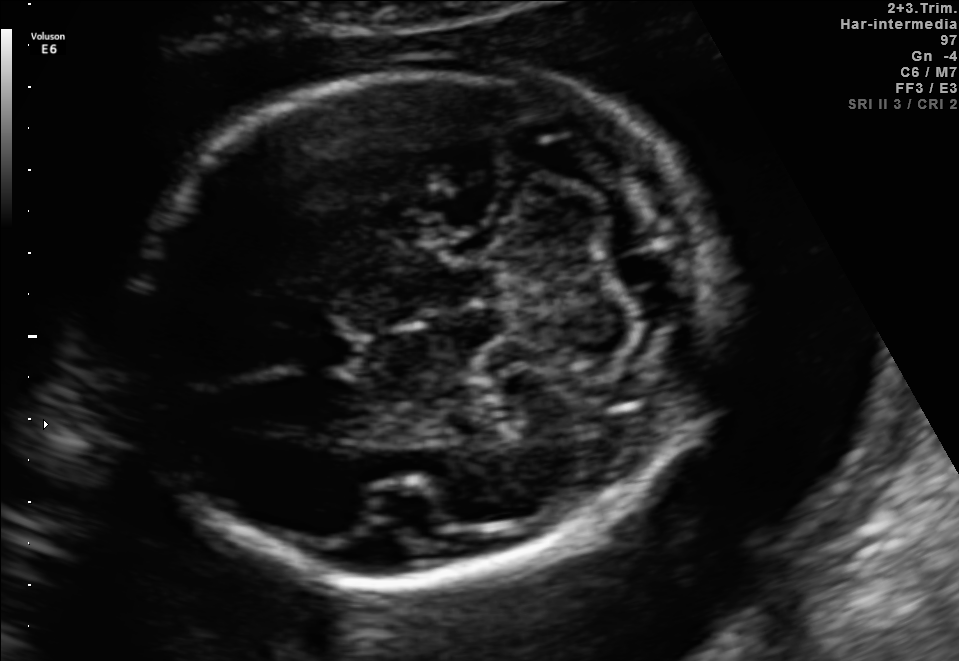
Fetal brain, trans-cerebellum plane. Locate the fetal head.

Head: [128,66,717,583]